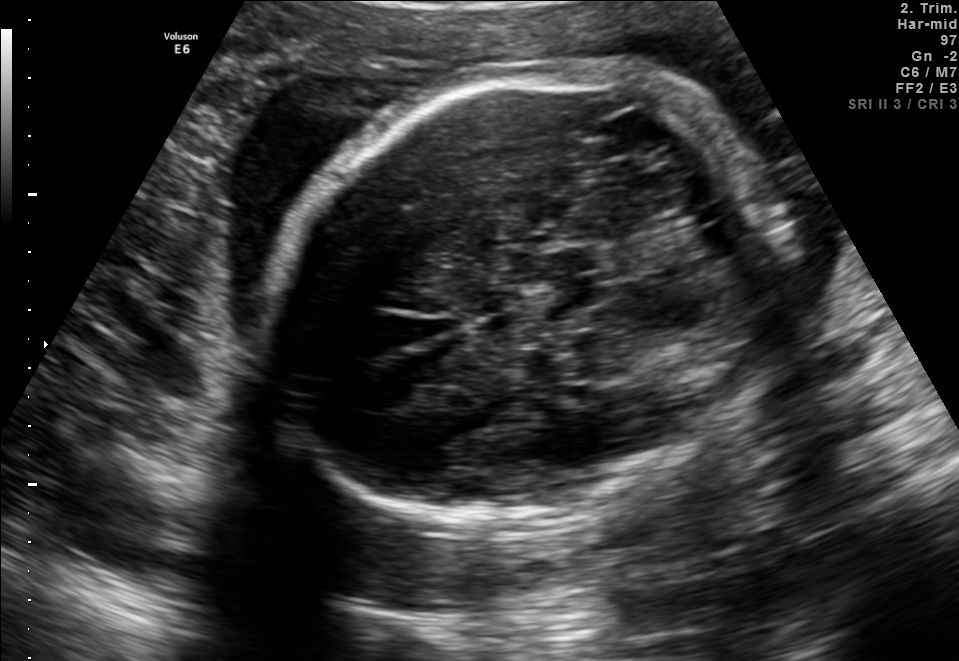
In this fetal brain, trans-cerebellum plane, give the bounding box of the fetal head.

[266,73,779,524]